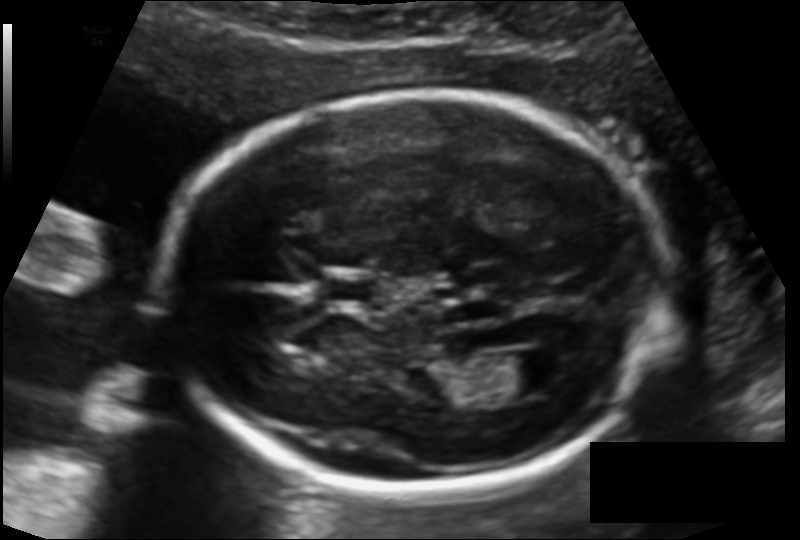
Fetal head ultrasound. Image width: 101.2 mm. Where is the lateral ventricle?

Lateral ventricle bounding box: [484,348,563,404]